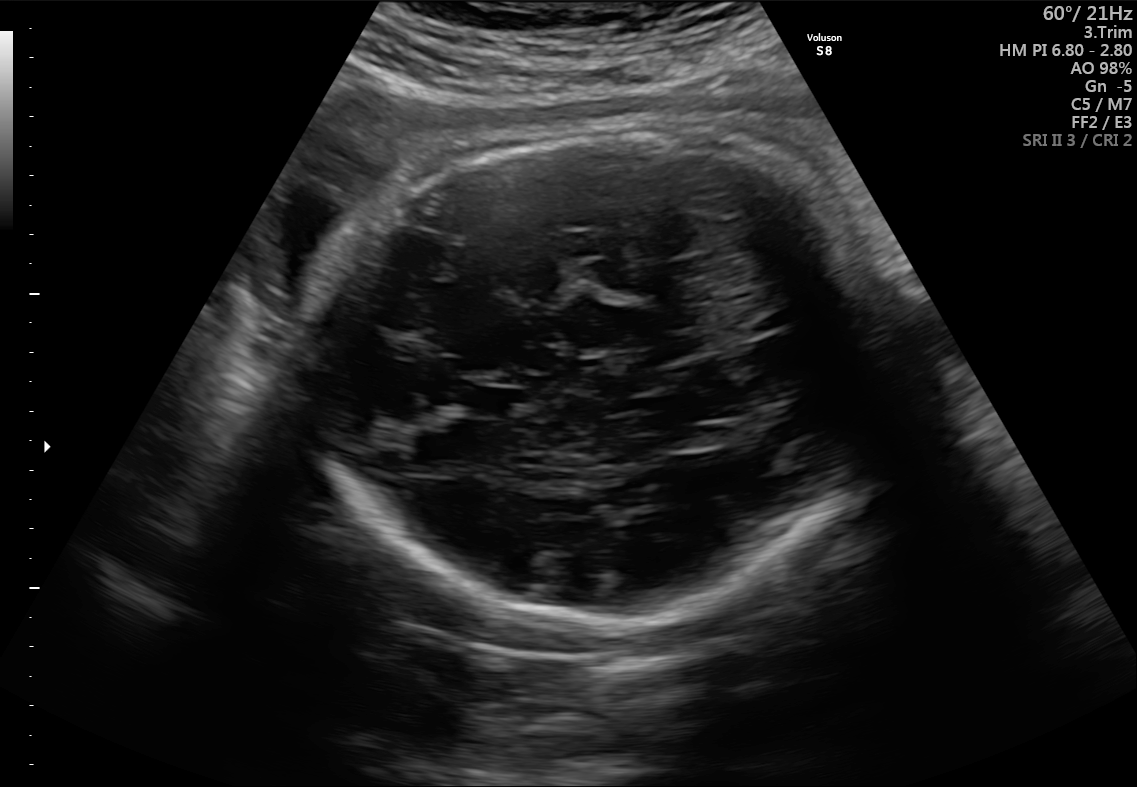
Fetal brain, trans-thalamic plane. Give [x1,y1,x2,y2] bounding boxes for each visible structure among: fetal head, CSP, LV.

Head: [313,131,890,623]
CSP: [474,387,525,418]
Lateral ventricle: [670,421,734,452]